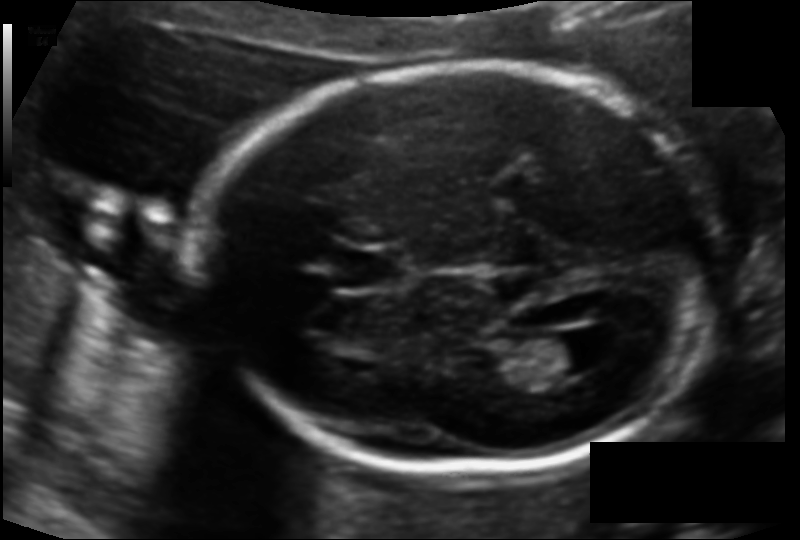
In this fetal head ultrasound, give the bounding box of the fetal head. Image width: 94.2 mm.

[208,65,714,469]